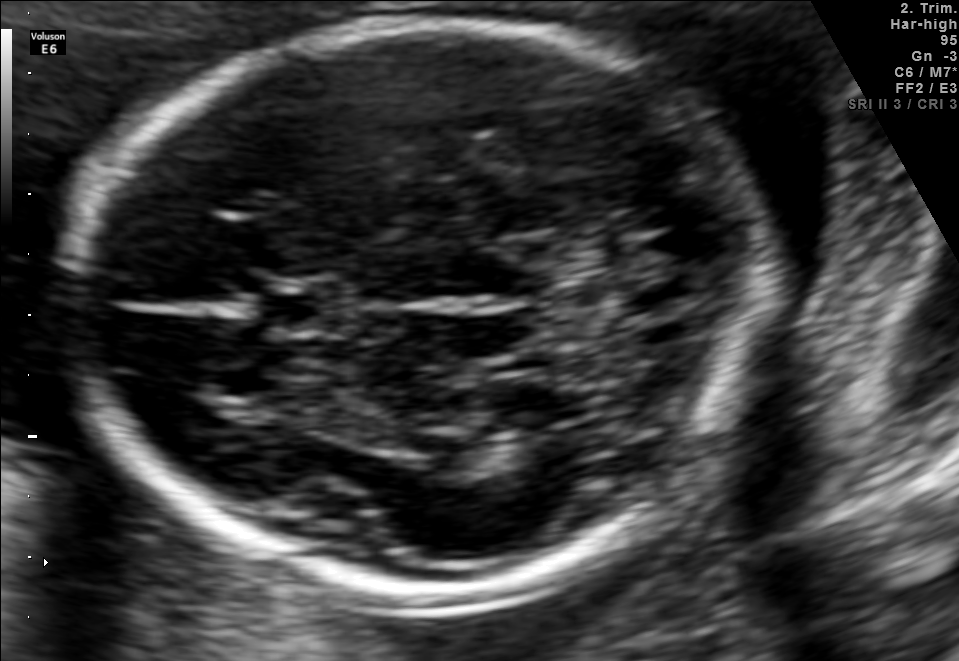
Fetal brain, trans-thalamic plane. Where is the cavum septum pellucidum?

CSP bounding box: [266,282,346,329]